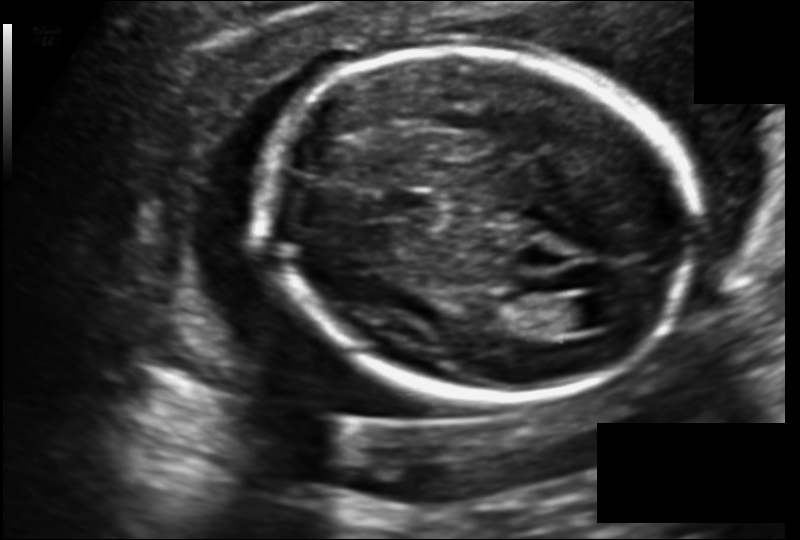
Fetal head ultrasound. Image width: 111.6 mm. Locate the fetal head and, if visible, the cavum septum pellucidum (CSP) and lateral ventricle (LV). Give bounding boxes as [x1,y1,x2,y2].

Head: [263,47,692,398]
CSP: [386,191,439,220]
Lateral ventricle: [544,294,605,336]